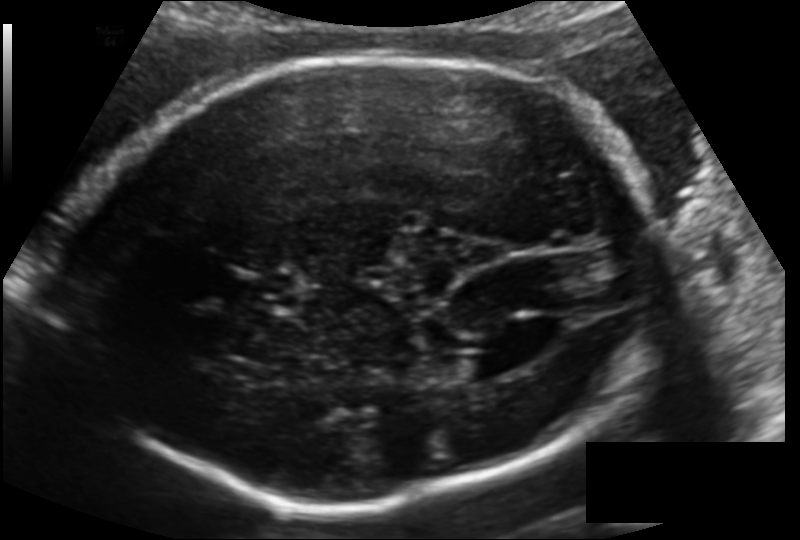
In this fetal head ultrasound, give the bounding box of the cavum septum pellucidum. Image width: 118.6 mm.

[229,267,303,314]